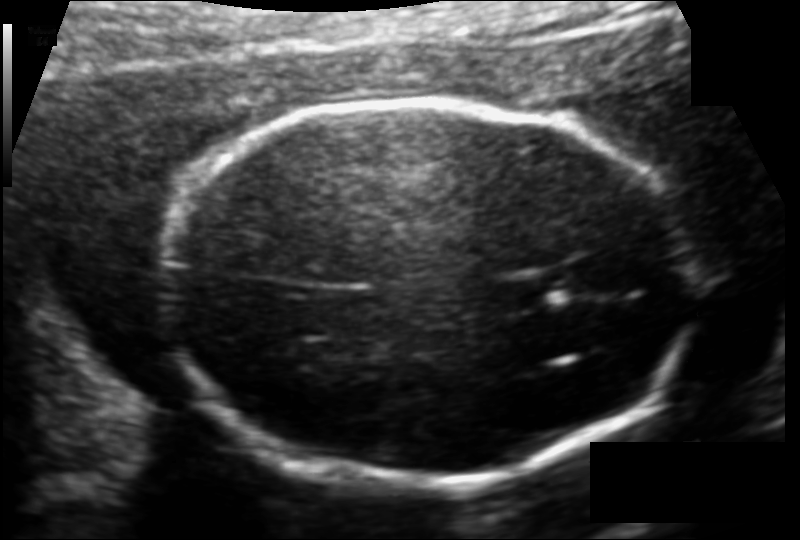
In this fetal head ultrasound, give the bounding box of the cavum septum pellucidum. Image width: 95.0 mm.

[494,267,563,313]